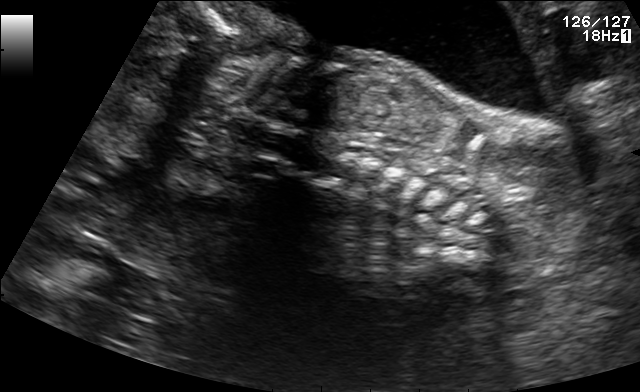
Which standard ultrasound plane is shown: fetal abdomen, fetal brain, fetal femur, fetal thorax, maternal cervix, or other? If it's fetal brain and one of the three standard brain planes (trans-thalamic, trans-cerebellum, trans-ventricular), name which.

Other